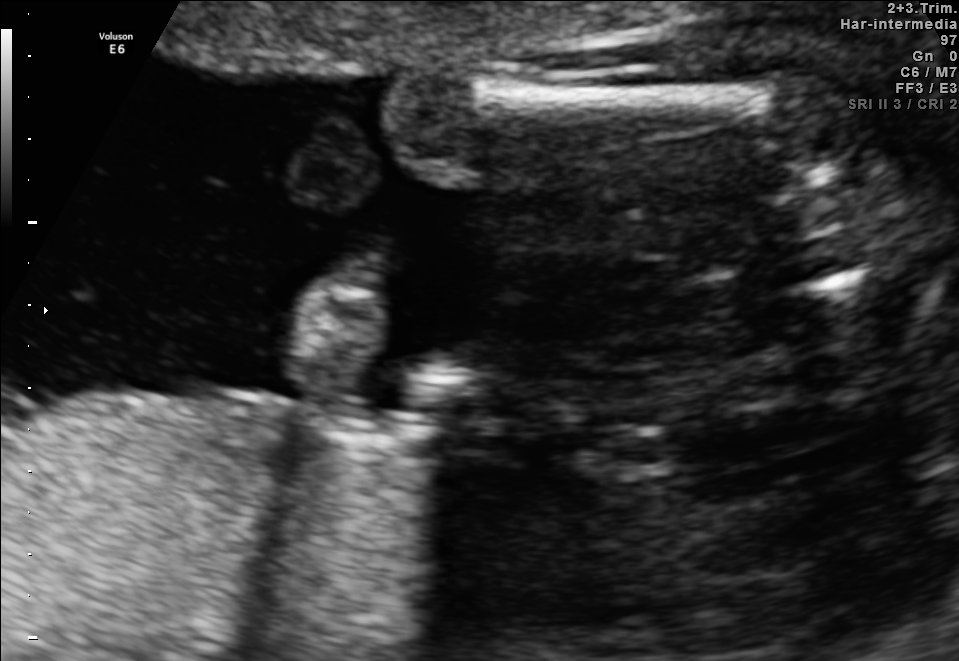
This is a 2D ultrasound frame. Does it show fetal abdomen, fetal brain, fetal femur, fetal thorax, maternal cervix, or other? If it's fetal brain and one of the three standard brain planes (trans-thalamic, trans-cerebellum, trans-ventricular), name which.

Fetal femur